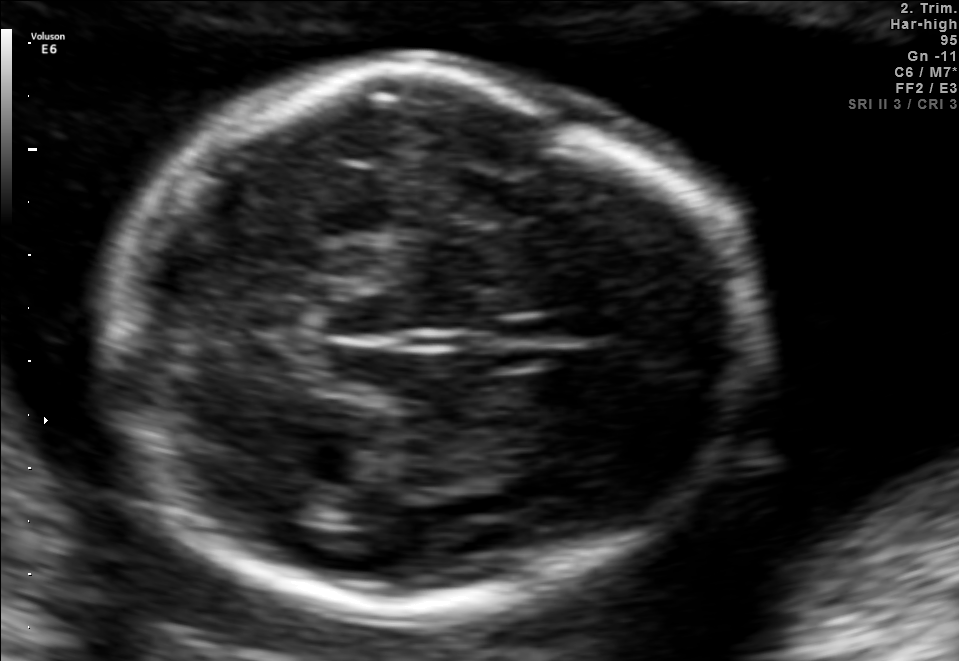
In this fetal brain, trans-thalamic plane, give the bounding box of the fetal head.

[100,72,751,611]